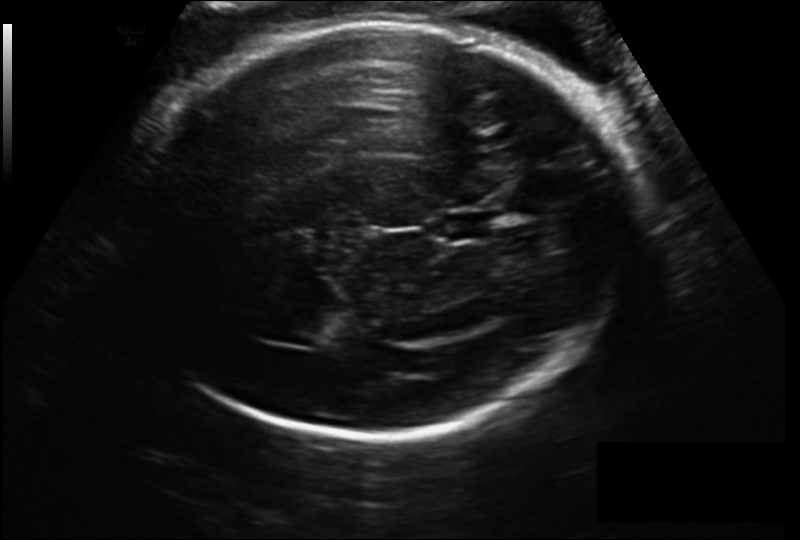
Fetal head ultrasound. Image width: 164.9 mm. Locate the fetal head and, if visible, the cavum septum pellucidum (CSP) and lateral ventricle (LV). Give bounding boxes as [x1,y1,x2,y2].

Head: [127,20,625,435]
CSP: [432,208,498,244]
Lateral ventricle: [275,309,330,348]